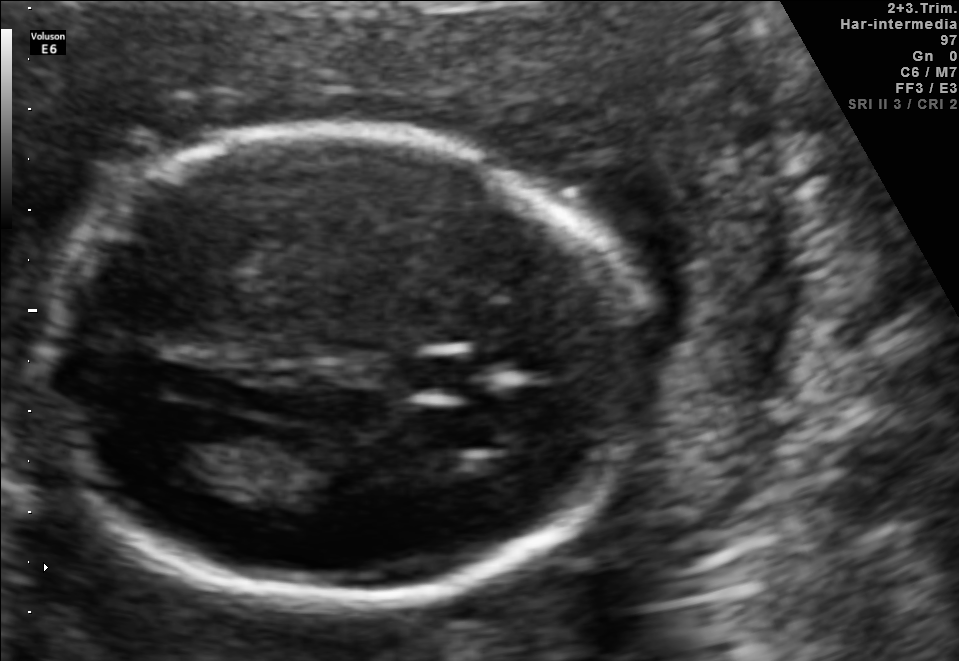
Fetal brain, trans-ventricular plane. Where is the cavum septum pellucidum?

CSP bounding box: [412,356,472,391]